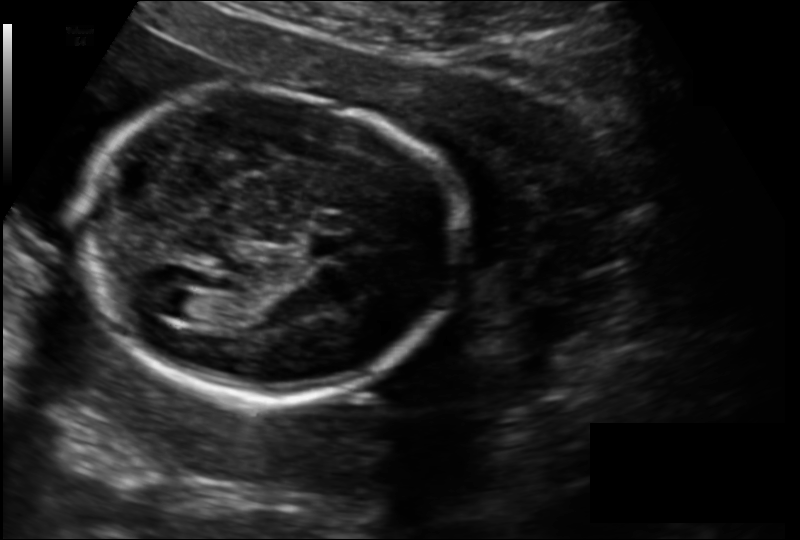
In this fetal head ultrasound, give the bounding box of the fetal head. Image width: 119.1 mm.

[73,90,456,399]